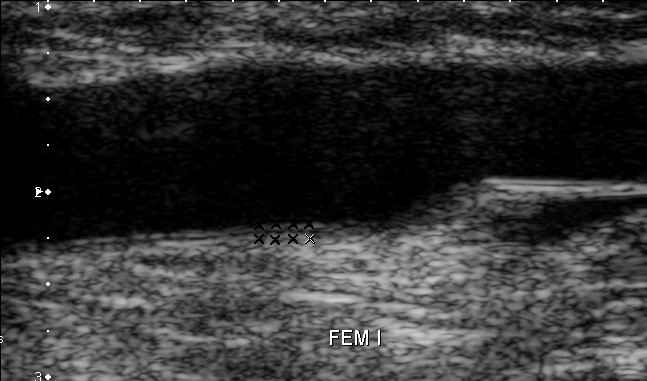
Classify this ultrasound image as one of these — fetal abdomen, fetal brain, fetal femur, fetal thorax, maternal cervix, or other. If it's fetal brain and one of the three standard brain planes (trans-thalamic, trans-cerebellum, trans-ventricular), name which.

Other